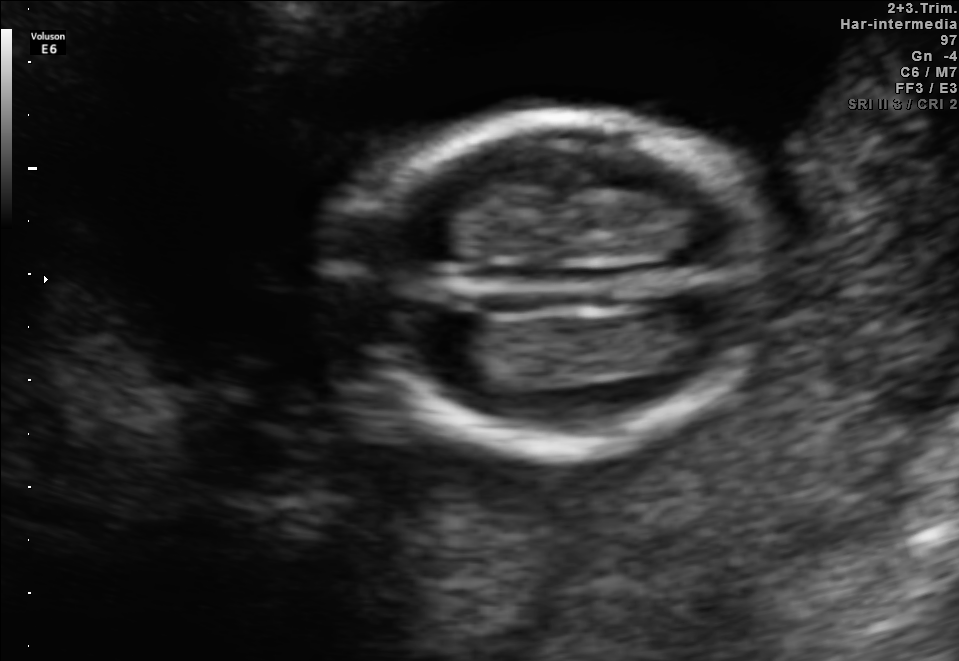
Fetal brain, trans-thalamic plane. Give [x1,y1,x2,y2] bounding boxes for each visible structure among: fetal head, CSP, LV.

Head: [331,111,778,450]